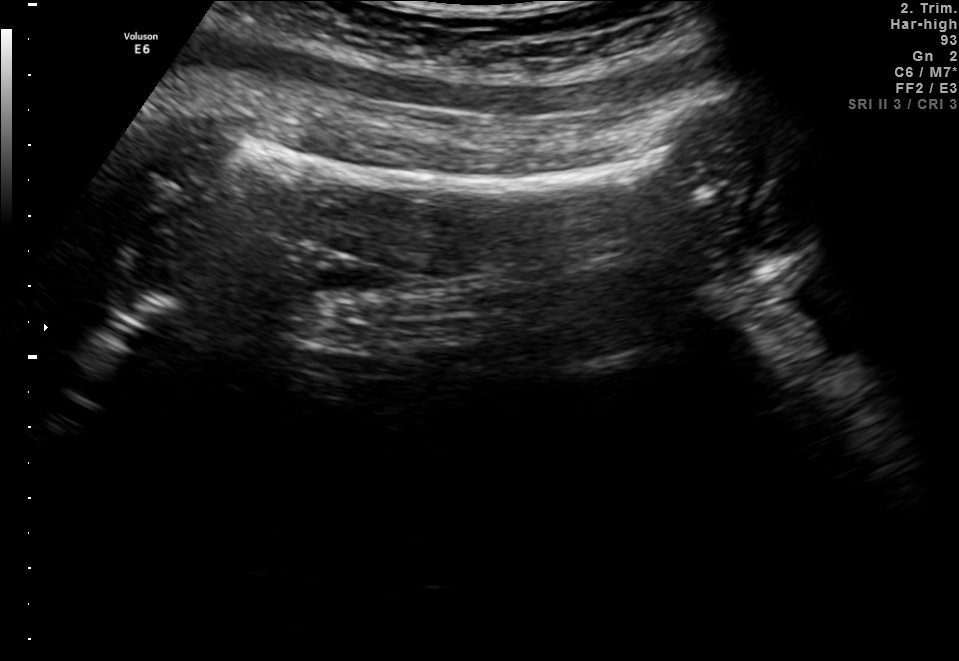
Identify the standard plane in this ultrasound image: fetal abdomen, fetal brain, fetal femur, fetal thorax, maternal cervix, or other. If it's fetal brain and one of the three standard brain planes (trans-thalamic, trans-cerebellum, trans-ventricular), name which.

Fetal femur